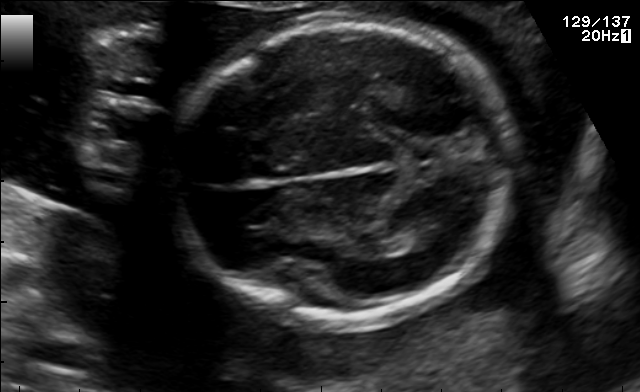
In this fetal brain, trans-thalamic plane, give the bounding box of the lateral ventricle.

[395,218,449,254]